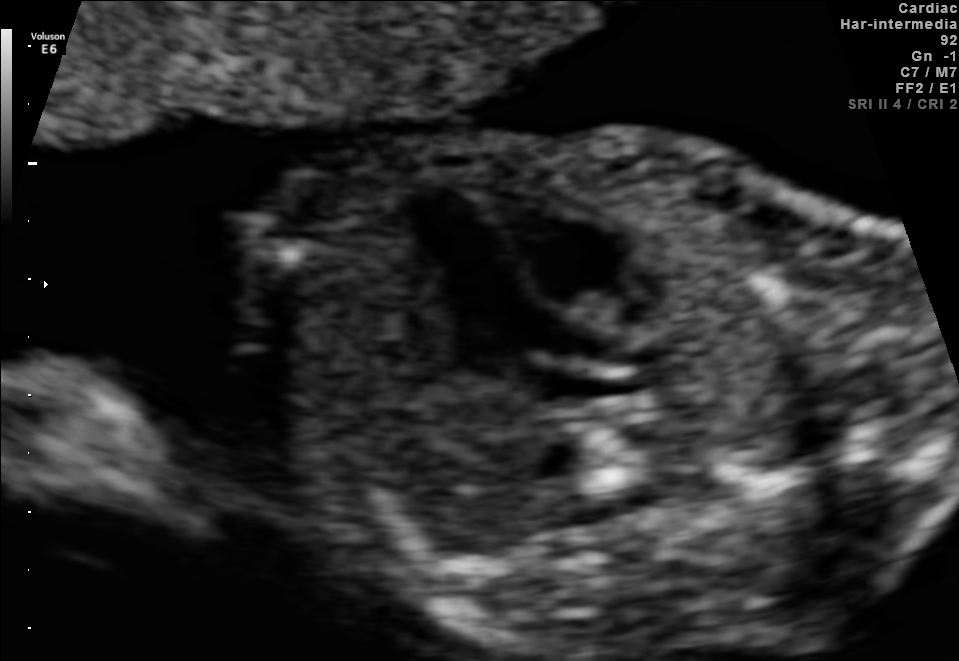
This is a 2D ultrasound frame. Does it show fetal abdomen, fetal brain, fetal femur, fetal thorax, maternal cervix, or other? If it's fetal brain and one of the three standard brain planes (trans-thalamic, trans-cerebellum, trans-ventricular), name which.

Other